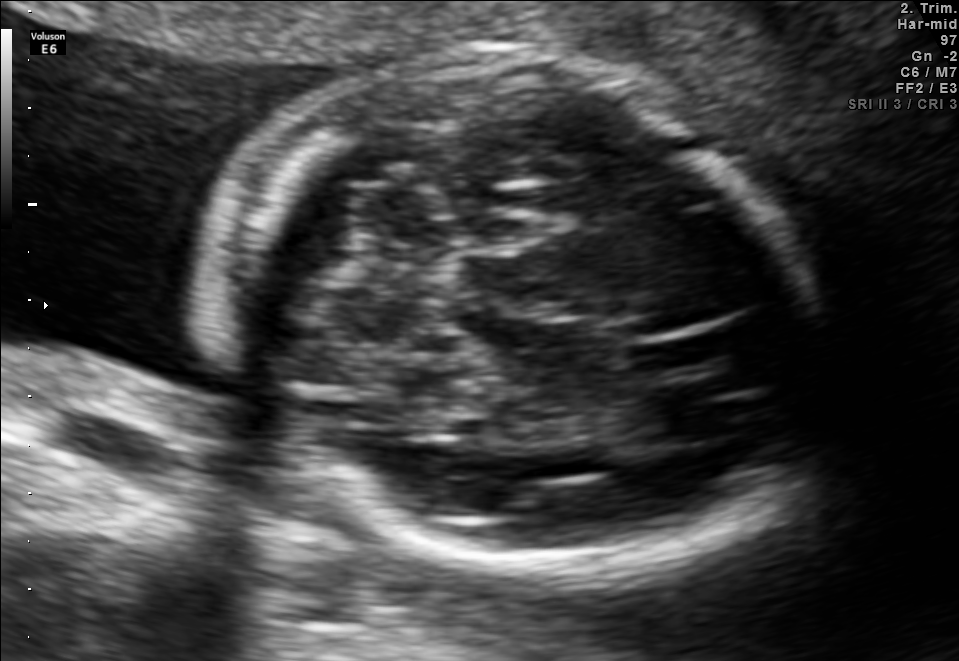
In this fetal brain, trans-cerebellum plane, give bounding boxes for the head outline, cavum septum pellucidum (CSP), and lateral ventricle (LV), where visible.

Head: [217,54,822,581]